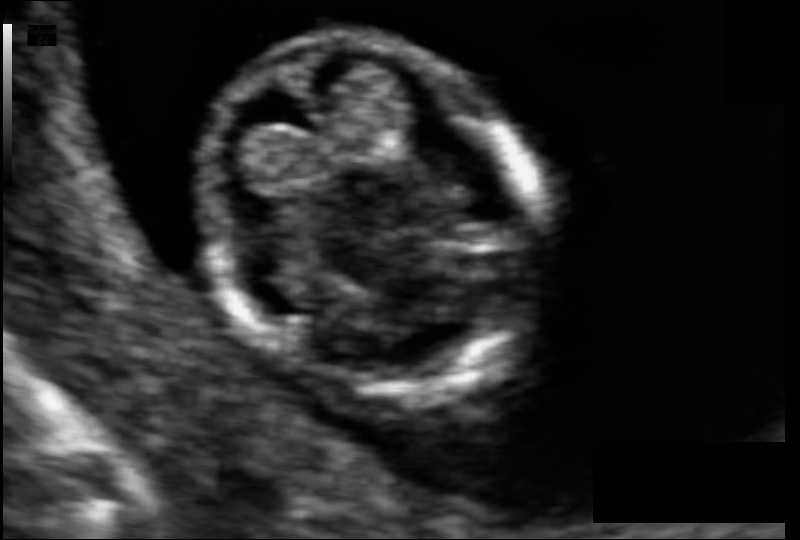
From this fetal ultrasound, estimate the head circumference (image width 50.8 mm).

Head circumference: 74.1 mm.